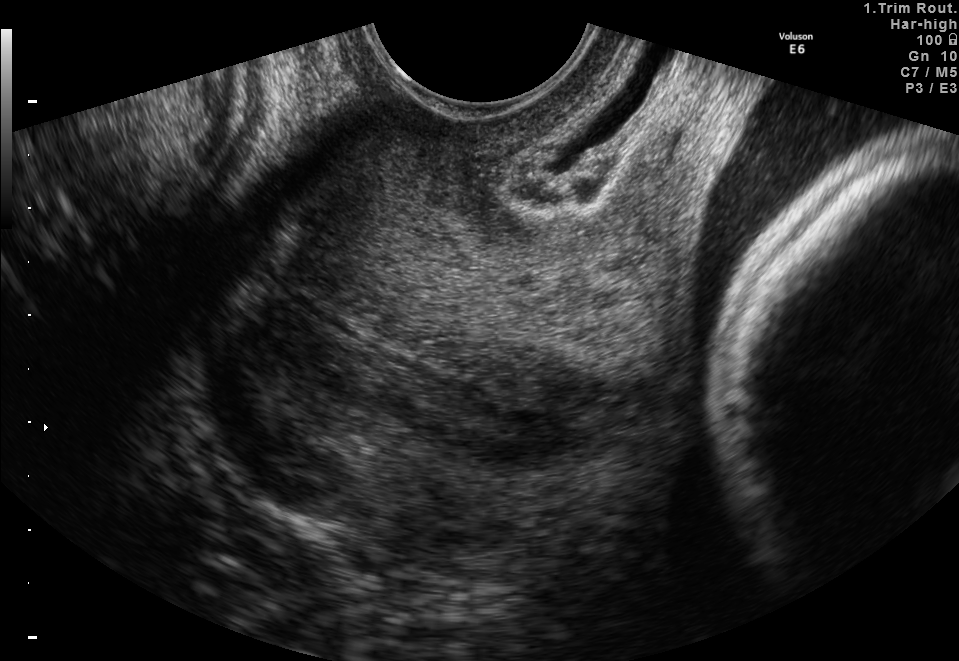
This is a 2D ultrasound frame. Does it show fetal abdomen, fetal brain, fetal femur, fetal thorax, maternal cervix, or other? If it's fetal brain and one of the three standard brain planes (trans-thalamic, trans-cerebellum, trans-ventricular), name which.

Maternal cervix